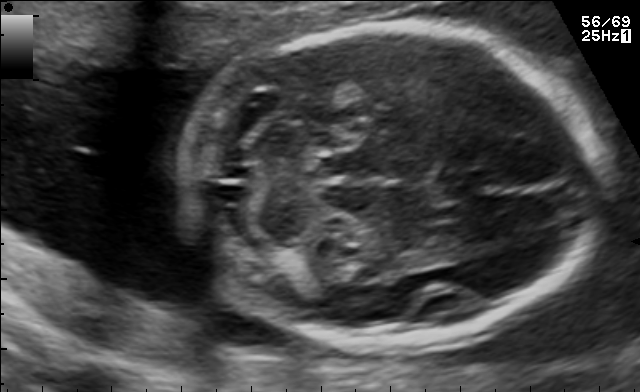
Fetal brain, trans-cerebellum plane. Where is the fetal head?

Head bounding box: [184,23,606,342]